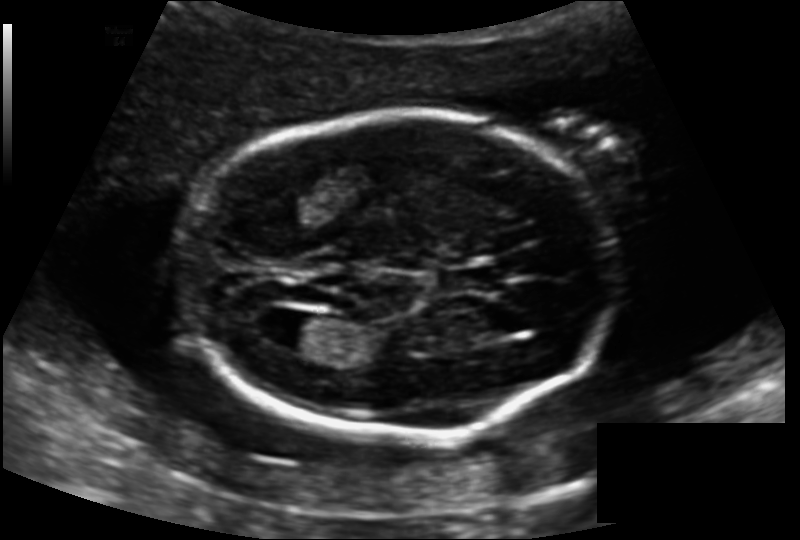
Fetal head ultrasound. Image width: 111.5 mm. Give [x1,y1,x2,y2] bounding boxes for each visible structure among: fetal head, CSP, LV.

Head: [183,112,614,435]
CSP: [441,264,501,296]
Lateral ventricle: [267,311,331,355]